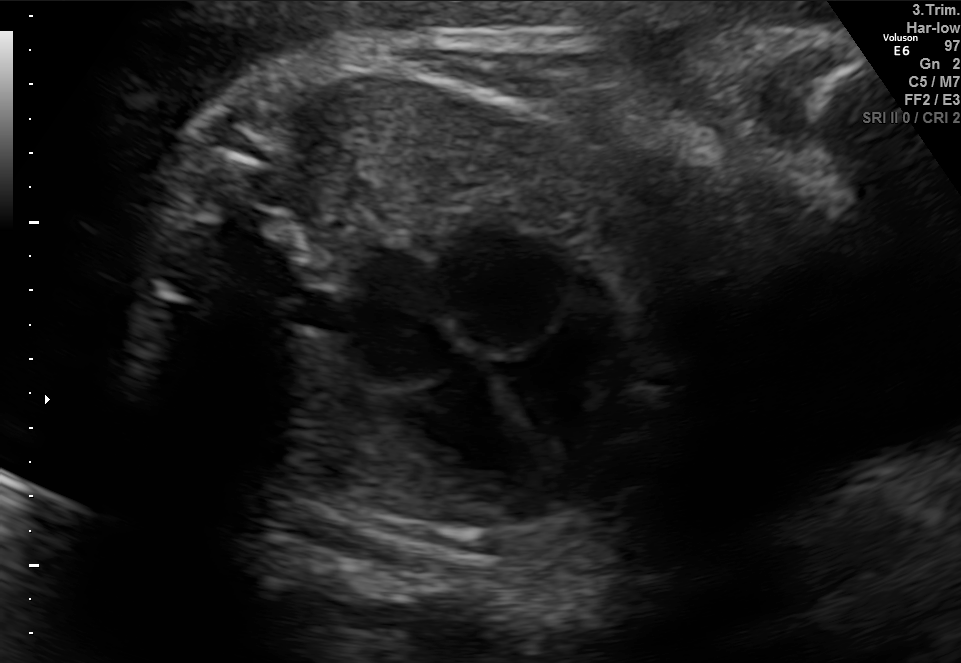
Which standard ultrasound plane is shown: fetal abdomen, fetal brain, fetal femur, fetal thorax, maternal cervix, or other? If it's fetal brain and one of the three standard brain planes (trans-thalamic, trans-cerebellum, trans-ventricular), name which.

Fetal thorax